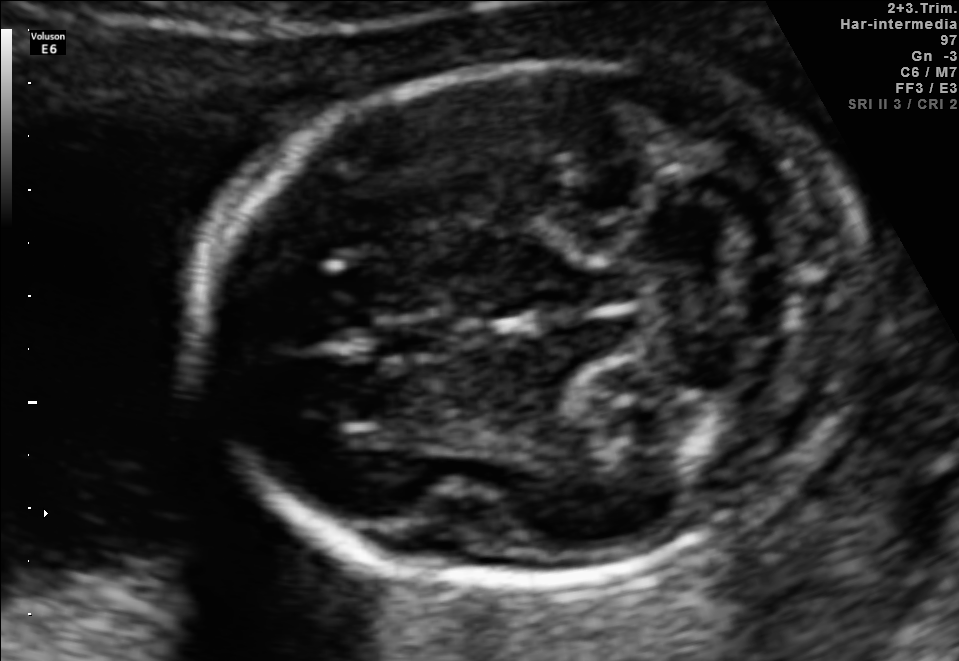
In this fetal brain, trans-cerebellum plane, give the bounding box of the fetal head.

[201,59,868,584]